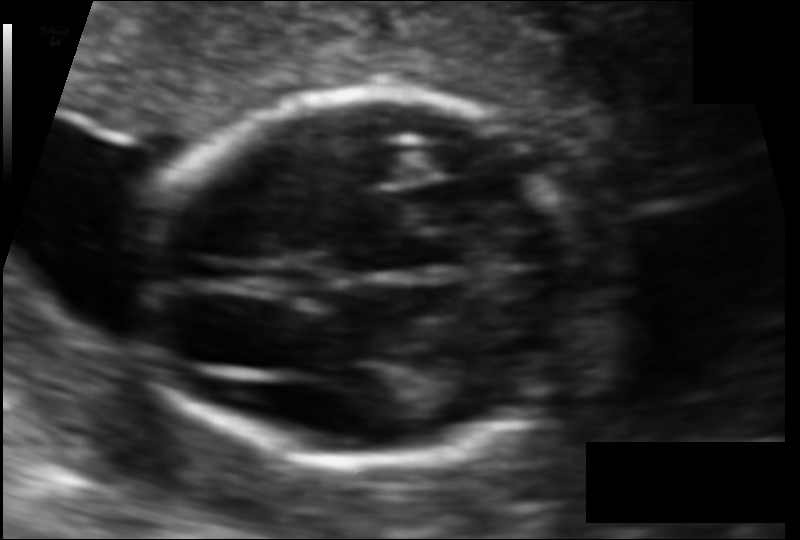
Fetal head ultrasound. Image width: 70.1 mm. Where is the fetal head?

Head bounding box: [145,92,583,464]